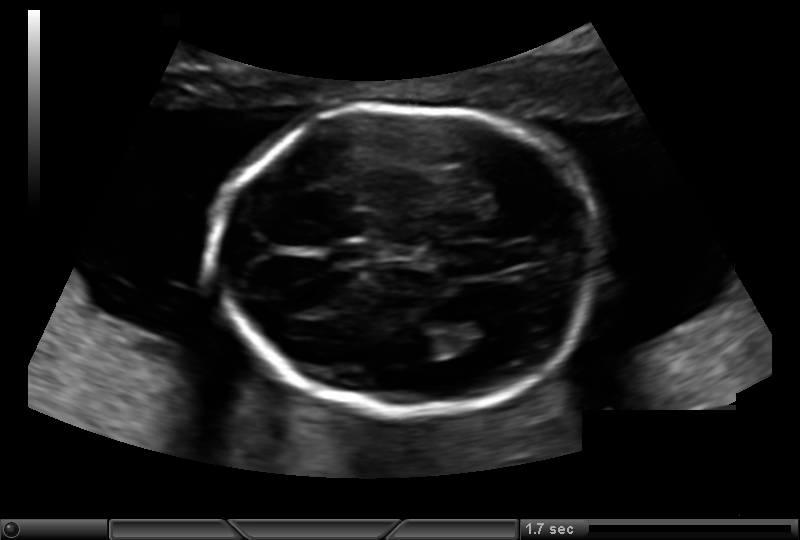
Fetal head ultrasound. Image width: 107.7 mm. Locate the fetal head and, if visible, the cavum septum pellucidum (CSP) and lateral ventricle (LV). Give bounding boxes as [x1,y1,x2,y2].

Head: [215,106,596,413]
CSP: [334,242,375,263]